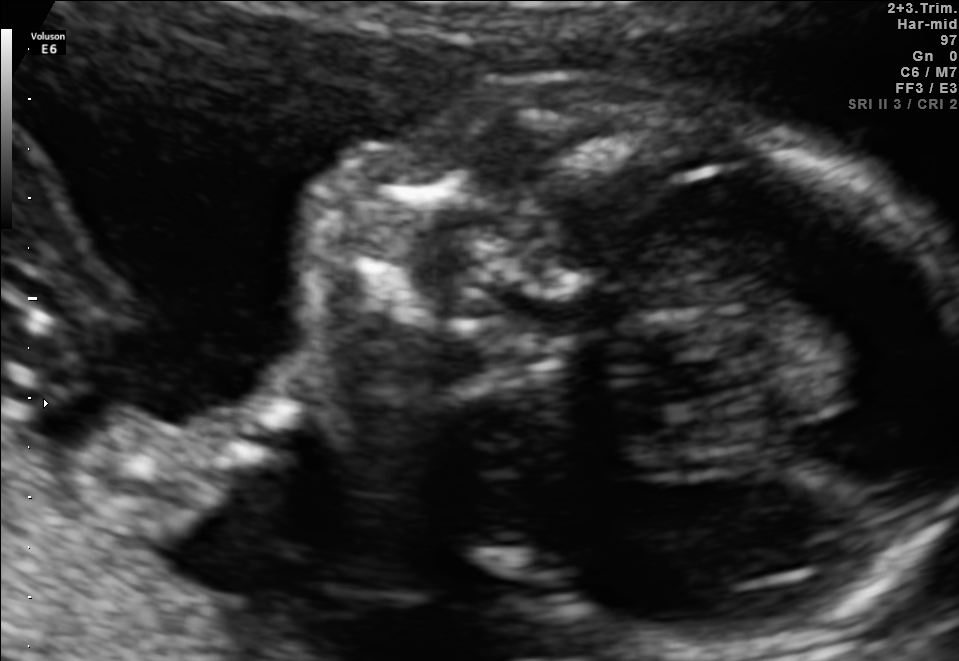
This is a 2D ultrasound frame. Does it show fetal abdomen, fetal brain, fetal femur, fetal thorax, maternal cervix, or other? If it's fetal brain and one of the three standard brain planes (trans-thalamic, trans-cerebellum, trans-ventricular), name which.

Other